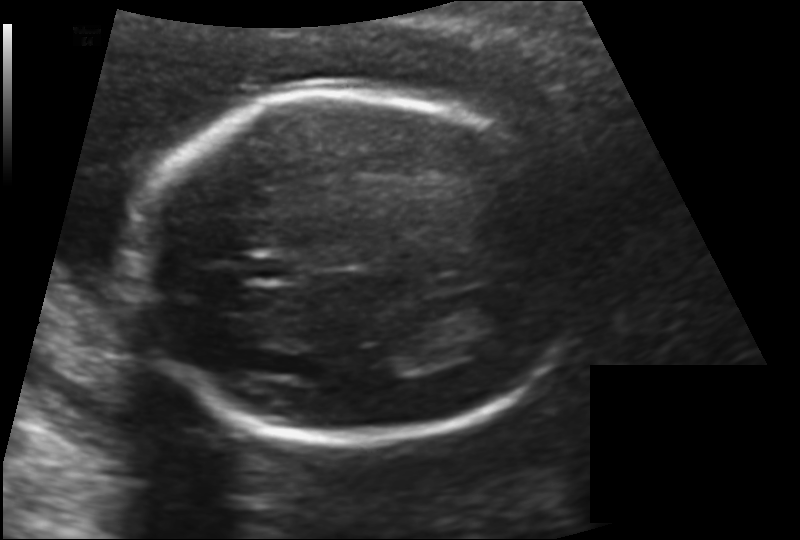
Fetal head ultrasound. Image width: 113.8 mm. Locate the cavum septum pellucidum.

CSP: [244,254,294,282]